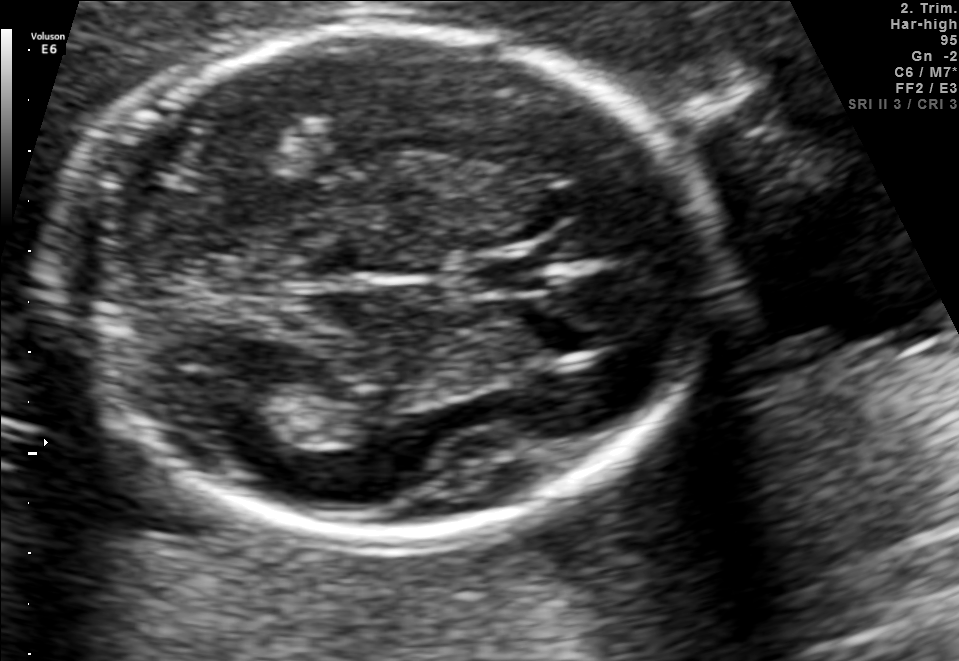
Fetal brain, trans-thalamic plane. Where is the fetal head?

Head bounding box: [59,23,708,540]